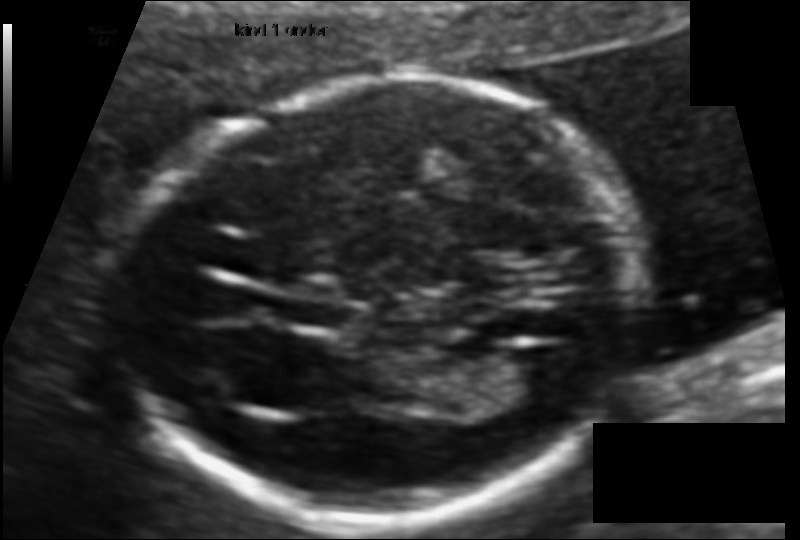
Fetal head ultrasound. Image width: 75.7 mm. Locate the fetal head.

Head: [122,82,638,520]